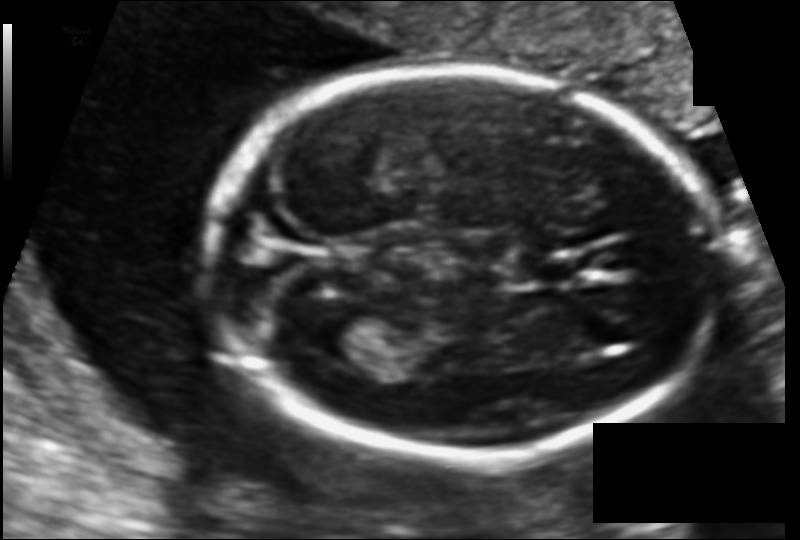
What is the fetal head circumference? Image width is 86.7 mm.

155.8 mm